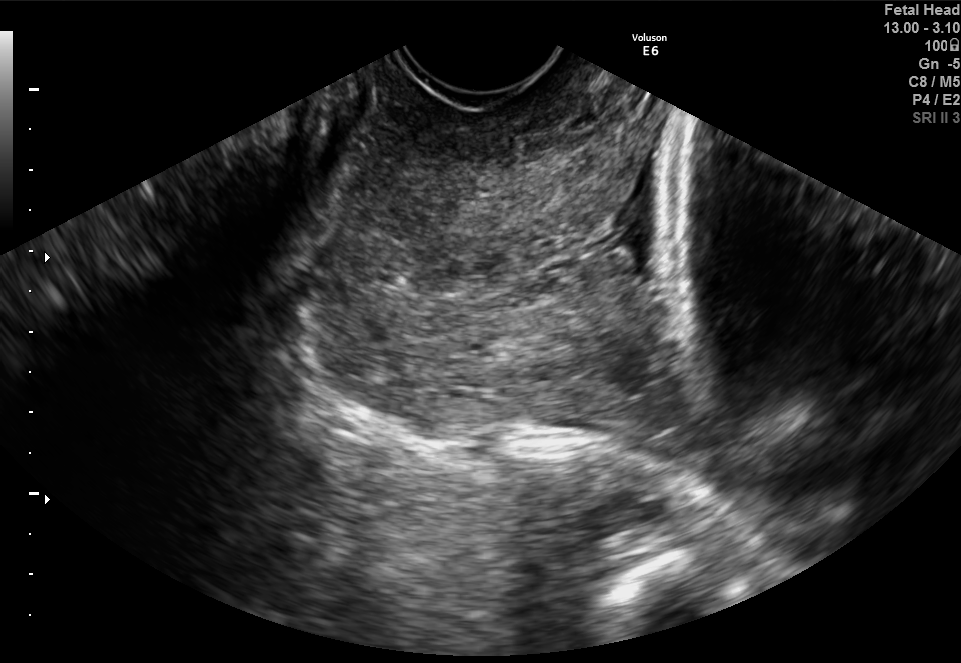
Classify this ultrasound image as one of these — fetal abdomen, fetal brain, fetal femur, fetal thorax, maternal cervix, or other. If it's fetal brain and one of the three standard brain planes (trans-thalamic, trans-cerebellum, trans-ventricular), name which.

Maternal cervix